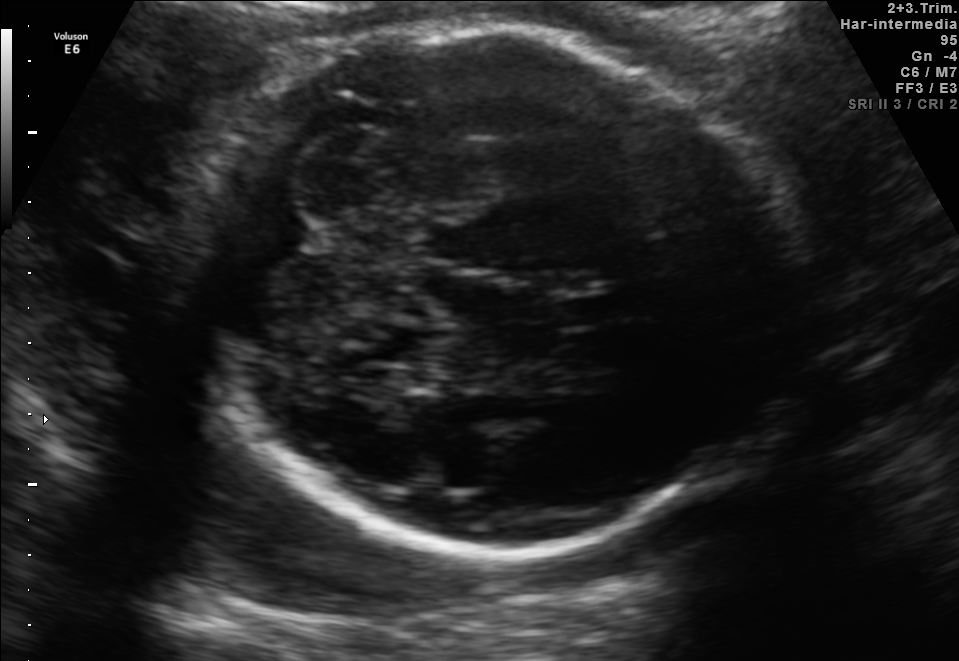
Fetal brain, trans-cerebellum plane. Where is the fetal head?

Head bounding box: [182,24,789,547]